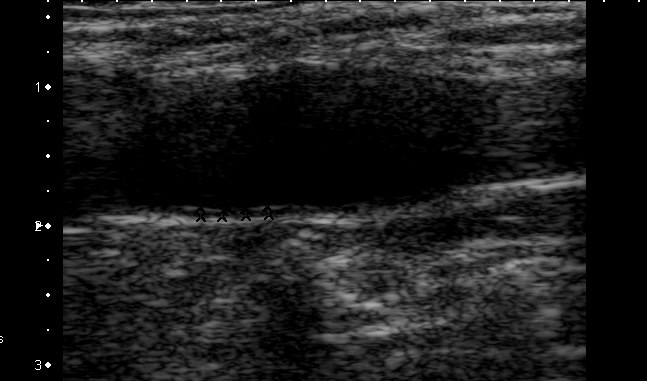
Which standard ultrasound plane is shown: fetal abdomen, fetal brain, fetal femur, fetal thorax, maternal cervix, or other? If it's fetal brain and one of the three standard brain planes (trans-thalamic, trans-cerebellum, trans-ventricular), name which.

Other